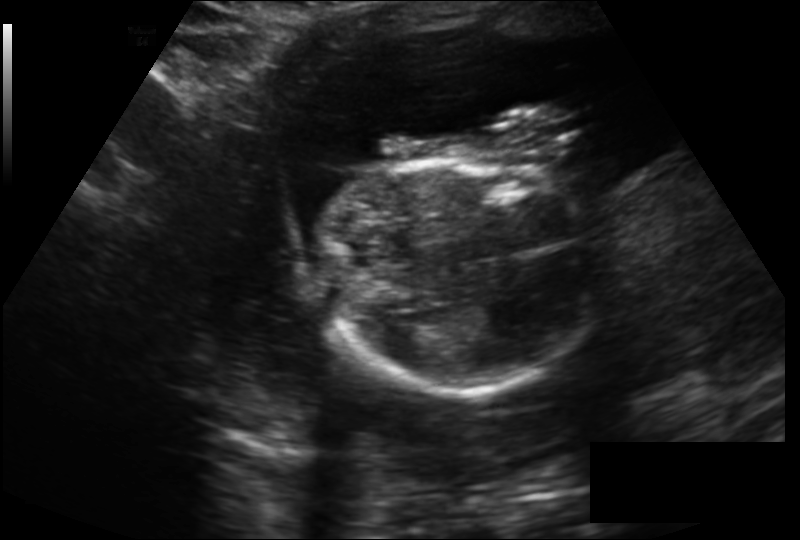
From this fetal ultrasound, estimate the head circumference (image width 155.8 mm).

Head circumference: 160.8 mm.